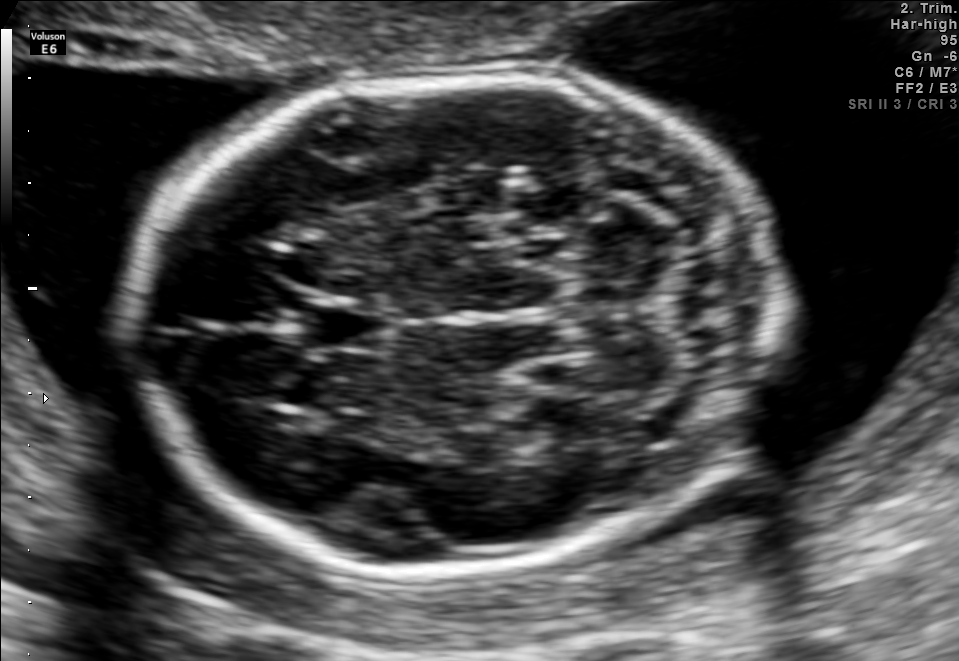
In this fetal brain, trans-cerebellum plane, give the bounding box of the cavum septum pellucidum.

[294,297,389,353]